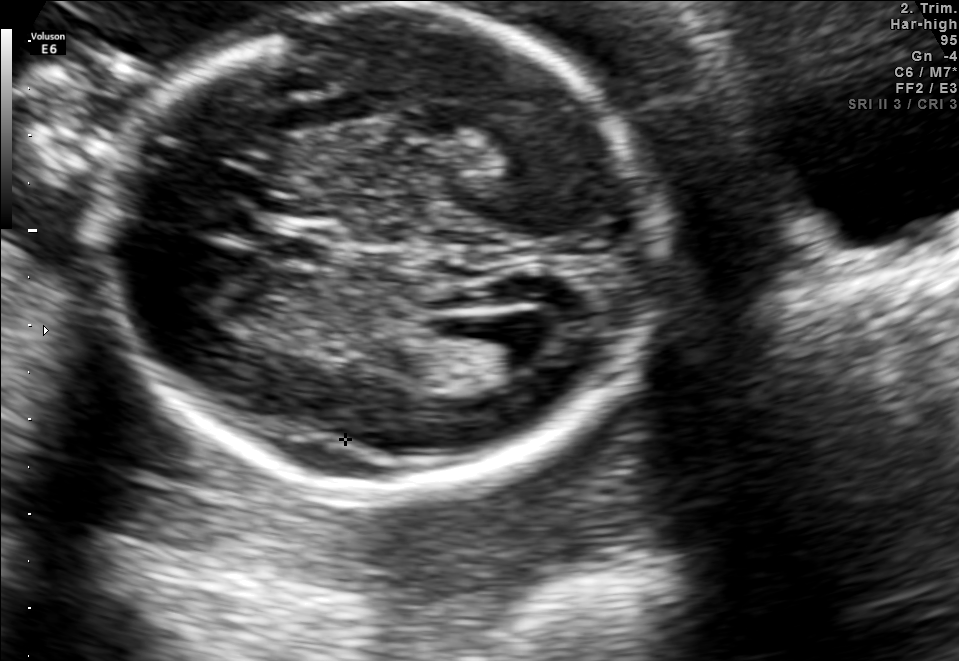
Fetal brain, trans-ventricular plane. Locate the fetal head and, if visible, the cavum septum pellucidum (CSP) and lateral ventricle (LV). Give bounding boxes as [x1,y1,x2,y2].

Head: [96,4,673,499]
CSP: [276,232,332,267]
Lateral ventricle: [465,300,565,382]